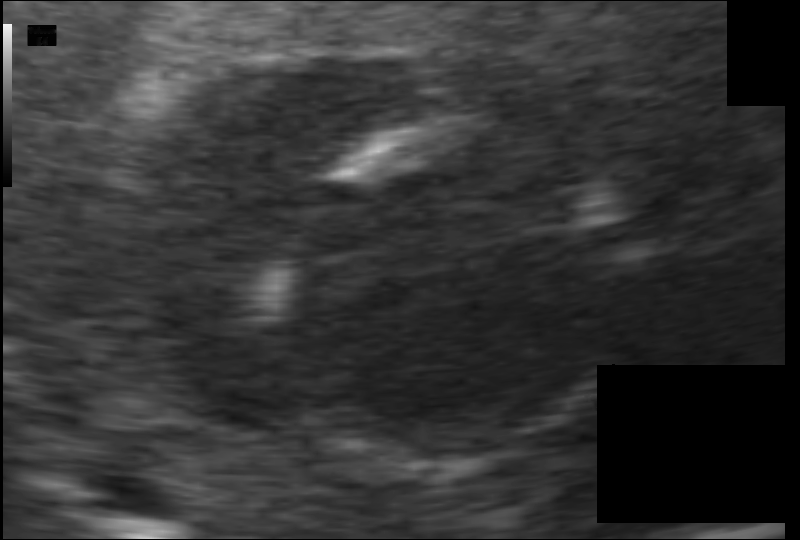
In this fetal head ultrasound, give bounding boxes for the head outline, cavum septum pellucidum (CSP), and lateral ventricle (LV), where visible. Image width: 55.7 mm.

Head: [274,122,622,471]